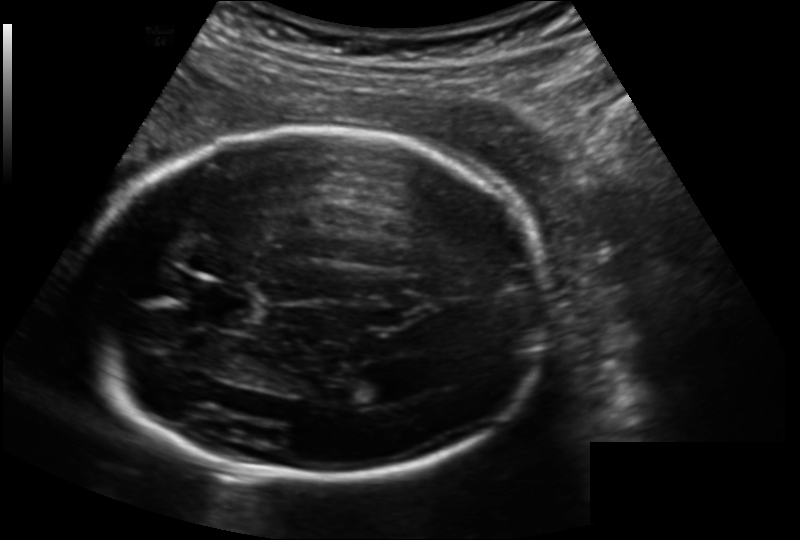
Fetal head ultrasound. Image width: 130.8 mm. Where is the cavum septum pellucidum?

CSP bounding box: [186,277,252,331]